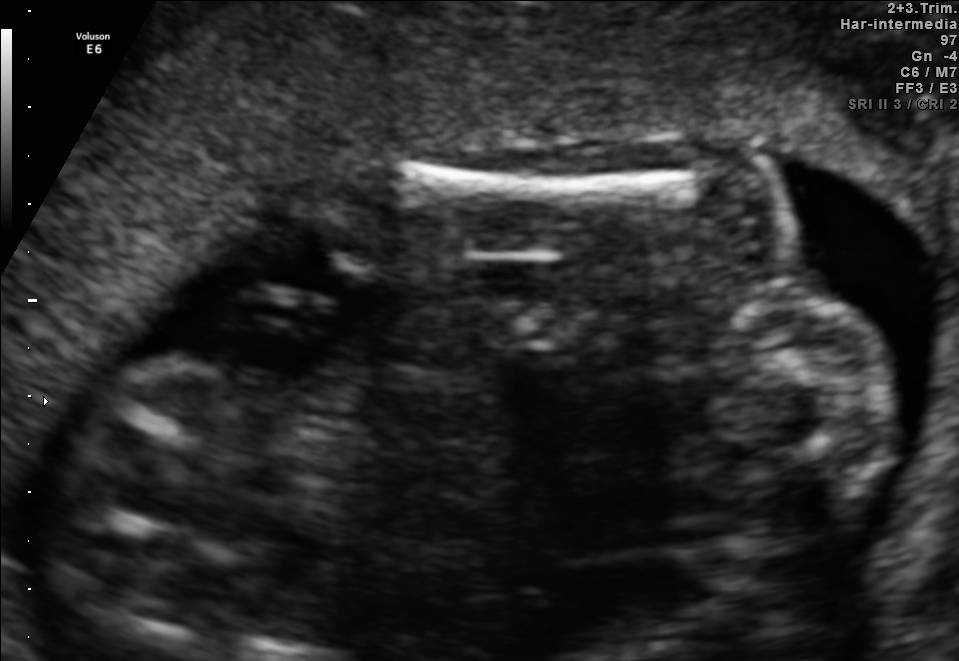
This is a 2D ultrasound frame. Does it show fetal abdomen, fetal brain, fetal femur, fetal thorax, maternal cervix, or other? If it's fetal brain and one of the three standard brain planes (trans-thalamic, trans-cerebellum, trans-ventricular), name which.

Other